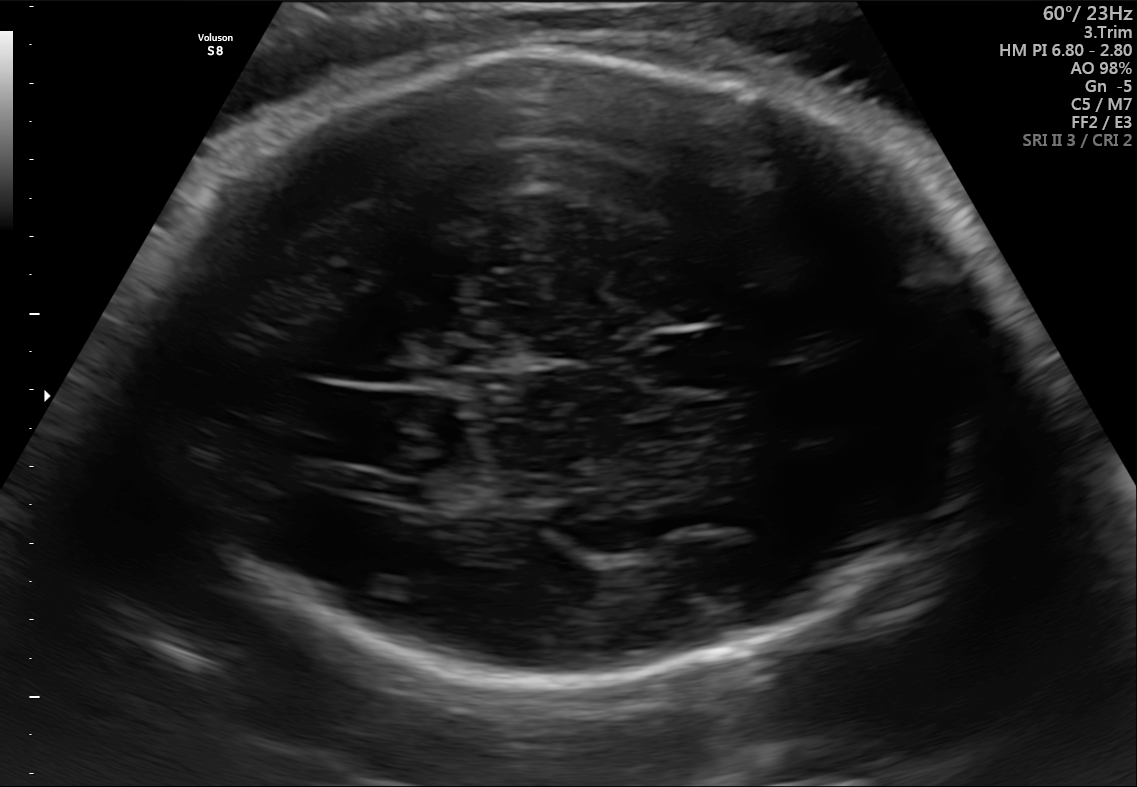
Fetal brain, trans-thalamic plane. Where is the lateral ventricle?

Lateral ventricle bounding box: [372,470,438,514]